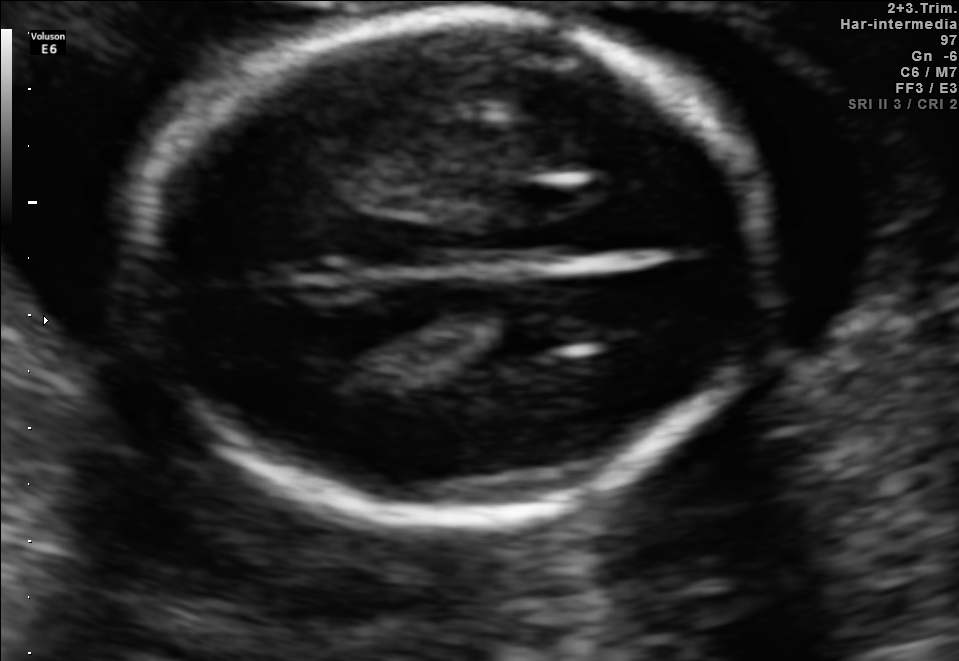
Fetal brain, trans-thalamic plane. Locate the fetal head and, if visible, the cavum septum pellucidum (CSP) and lateral ventricle (LV). Give bounding boxes as [x1,y1,x2,y2].

Head: [125,17,768,518]